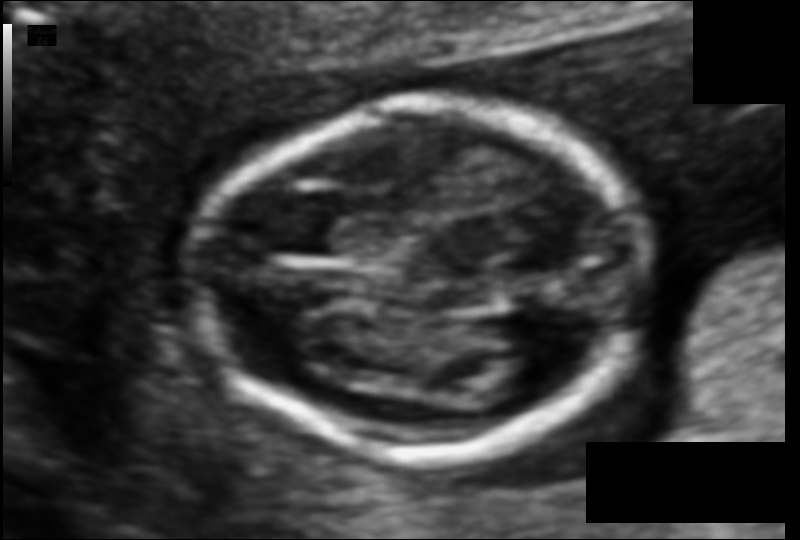
Estimate the fetal head circumference from this 2D ultrasound.

Head circumference: 101.0 mm (image width 61.5 mm).